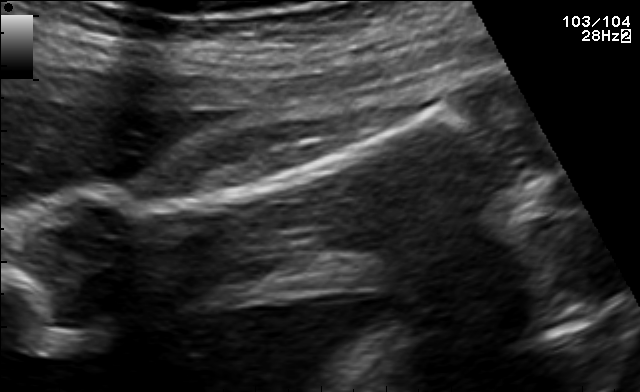
Classify this ultrasound image as one of these — fetal abdomen, fetal brain, fetal femur, fetal thorax, maternal cervix, or other. If it's fetal brain and one of the three standard brain planes (trans-thalamic, trans-cerebellum, trans-ventricular), name which.

Fetal femur